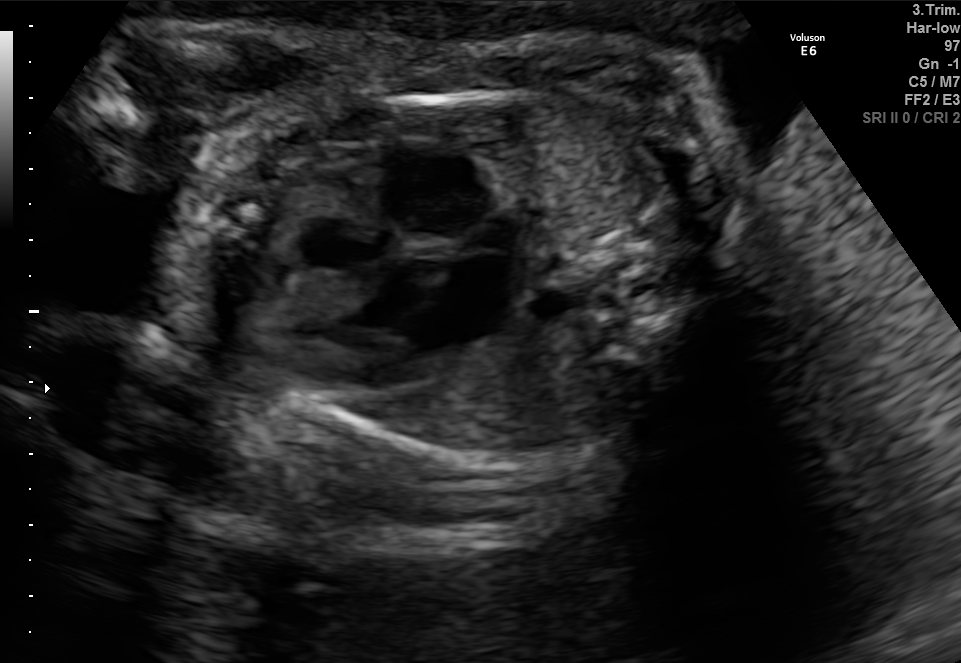
Classify this ultrasound image as one of these — fetal abdomen, fetal brain, fetal femur, fetal thorax, maternal cervix, or other. If it's fetal brain and one of the three standard brain planes (trans-thalamic, trans-cerebellum, trans-ventricular), name which.

Fetal thorax